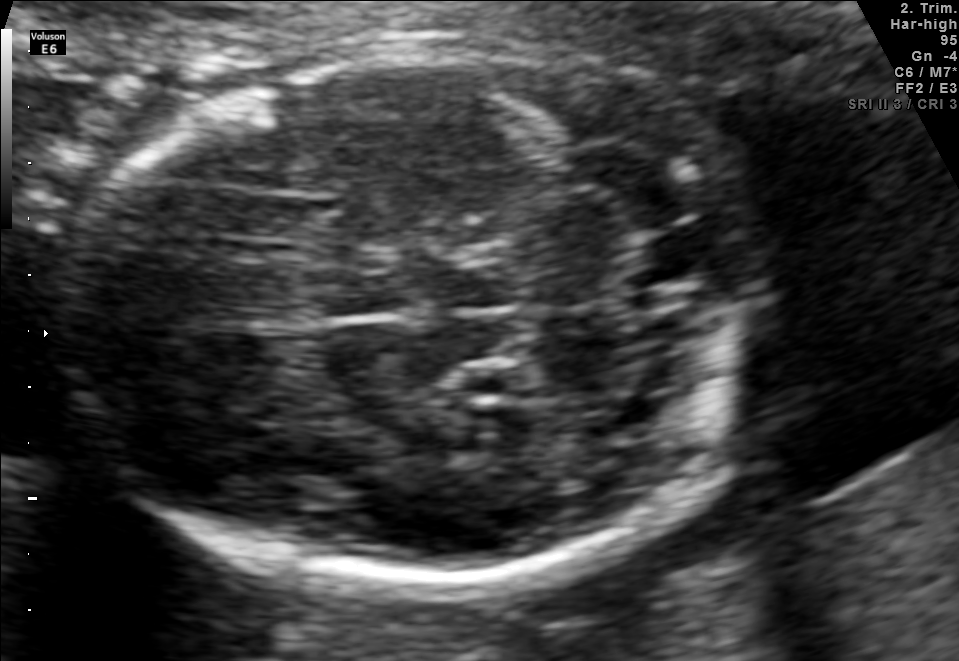
Fetal brain, trans-cerebellum plane. Give [x1,y1,x2,y2] bounding boxes for each visible structure among: fetal head, CSP, LV.

Head: [69,49,764,592]